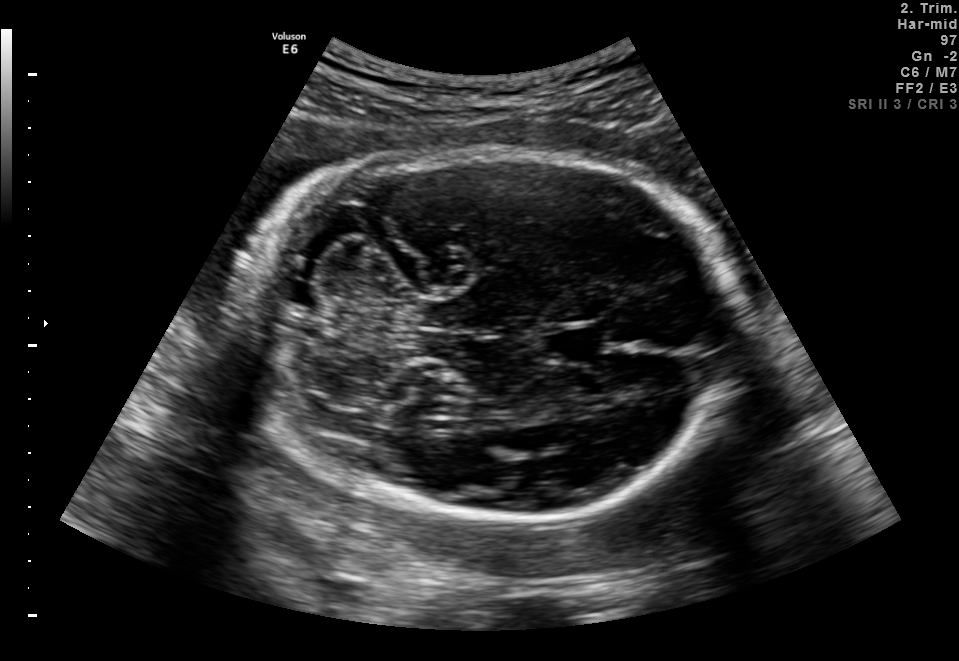
In this fetal brain, trans-cerebellum plane, give bounding boxes for the head outline, cavum septum pellucidum (CSP), and lateral ventricle (LV), where visible.

Head: [239,150,740,521]
CSP: [542,322,610,367]